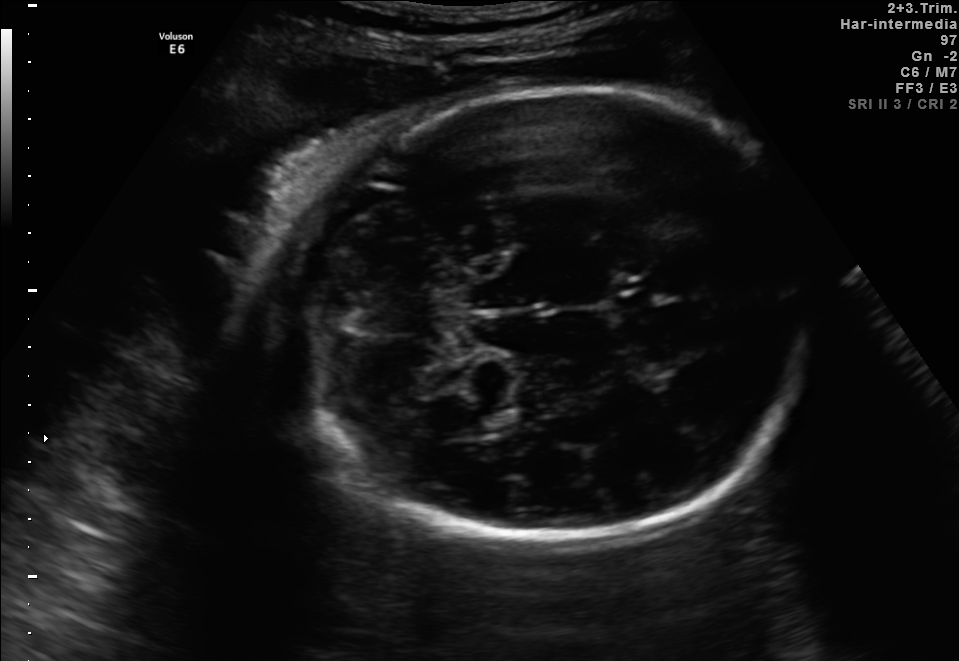
Fetal brain, trans-thalamic plane. Where is the fetal head?

Head bounding box: [288,91,815,544]